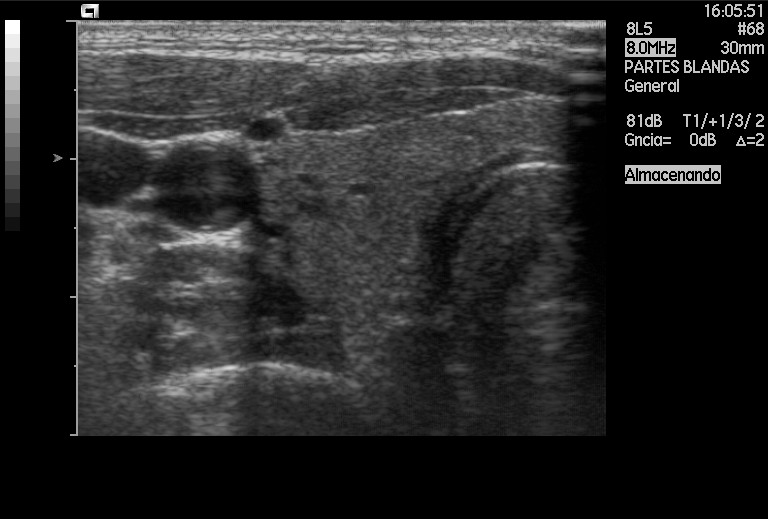
Which standard ultrasound plane is shown: fetal abdomen, fetal brain, fetal femur, fetal thorax, maternal cervix, or other? If it's fetal brain and one of the three standard brain planes (trans-thalamic, trans-cerebellum, trans-ventricular), name which.

Other